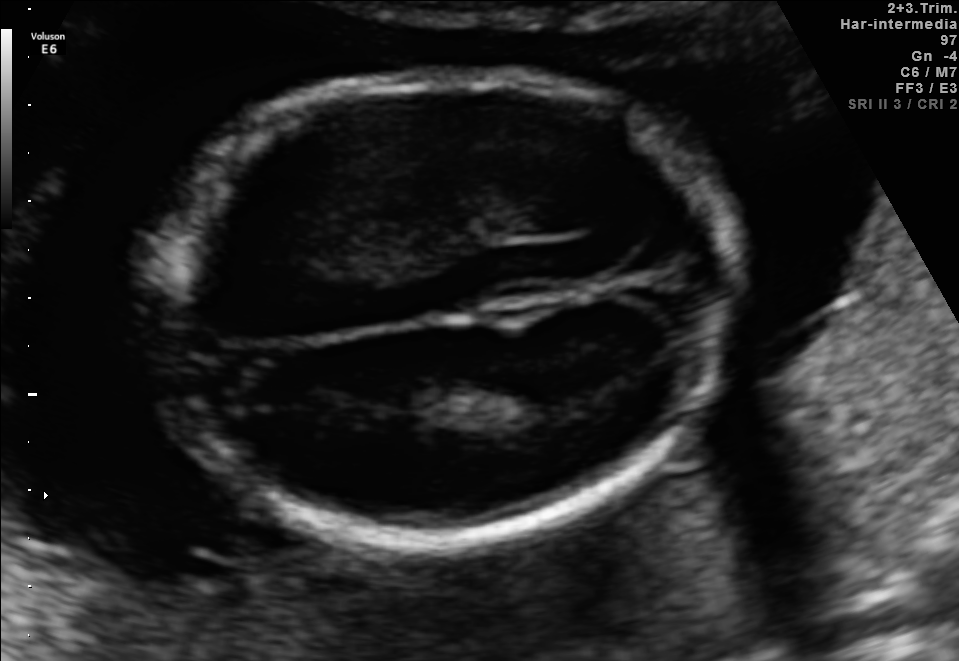
Fetal brain, trans-thalamic plane. Give [x1,y1,x2,y2] bounding boxes for each visible structure among: fetal head, CSP, LV.

Head: [150,76,735,547]